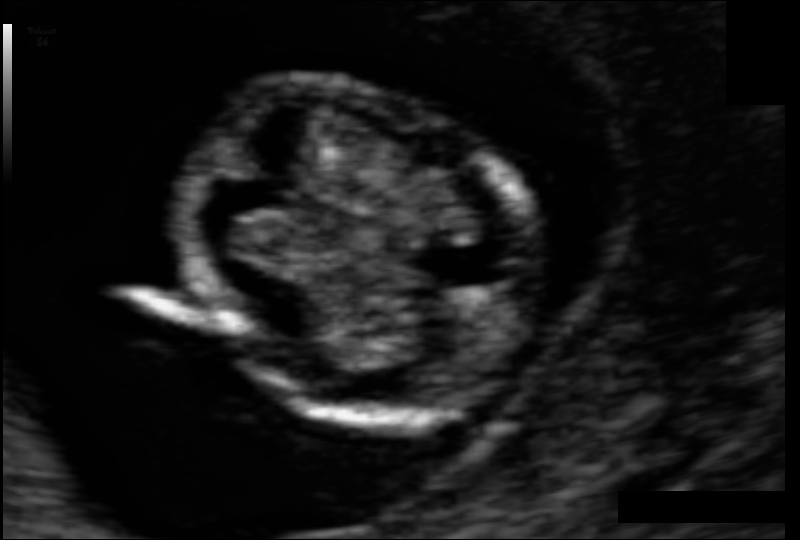
What is the fetal head circumference? Image width is 47.3 mm.

67.5 mm